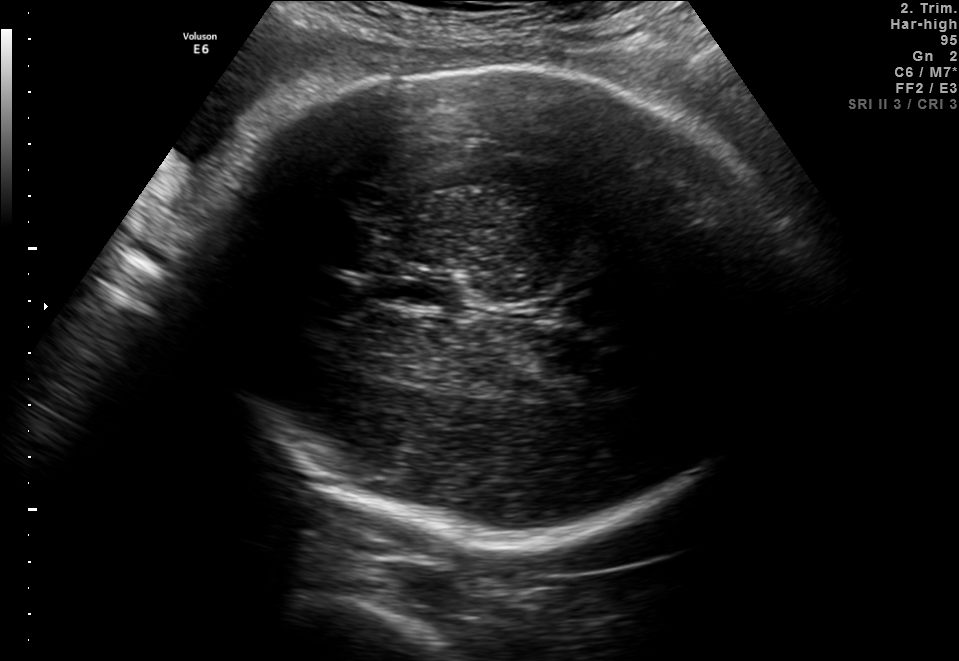
In this fetal brain, trans-thalamic plane, give the bounding box of the cavum septum pellucidum.

[381,266,463,310]